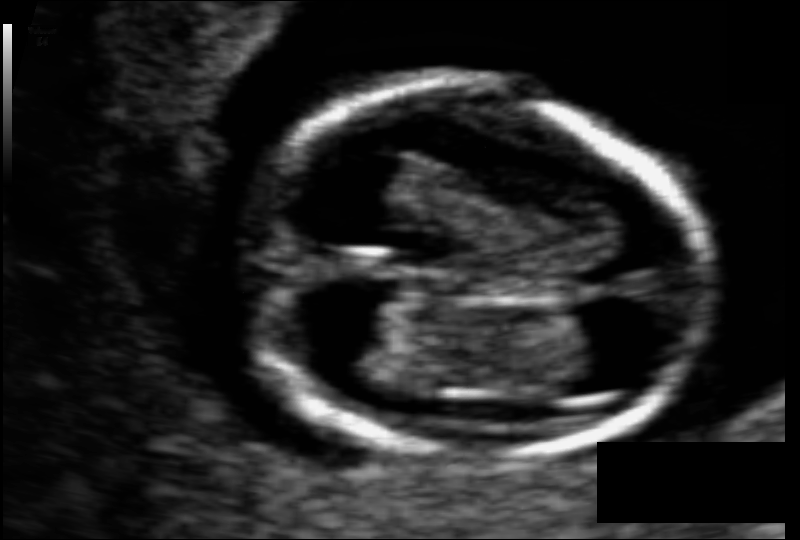
In this fetal head ultrasound, give the bounding box of the fetal head. Image width: 50.4 mm.

[244,83,706,459]